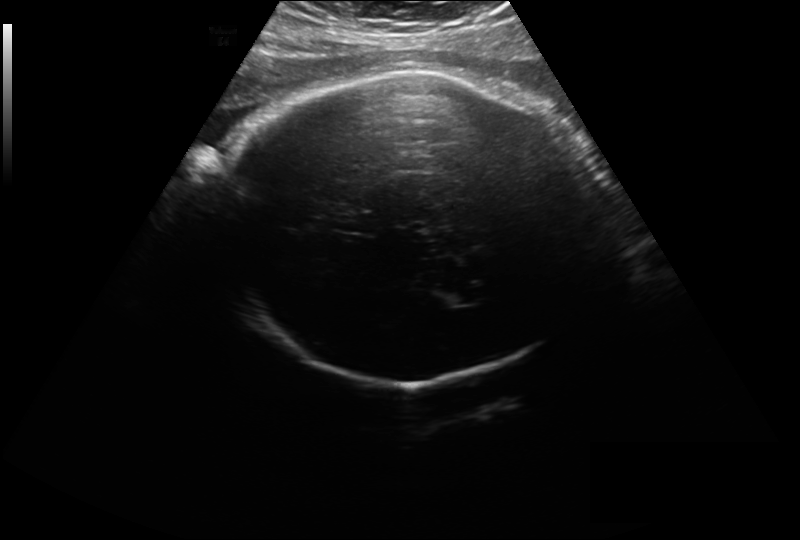
Fetal head ultrasound. Image width: 237.5 mm. Give [x1,y1,x2,y2] bounding boxes for each visible structure among: fetal head, CSP, LV.

Head: [216,70,602,383]